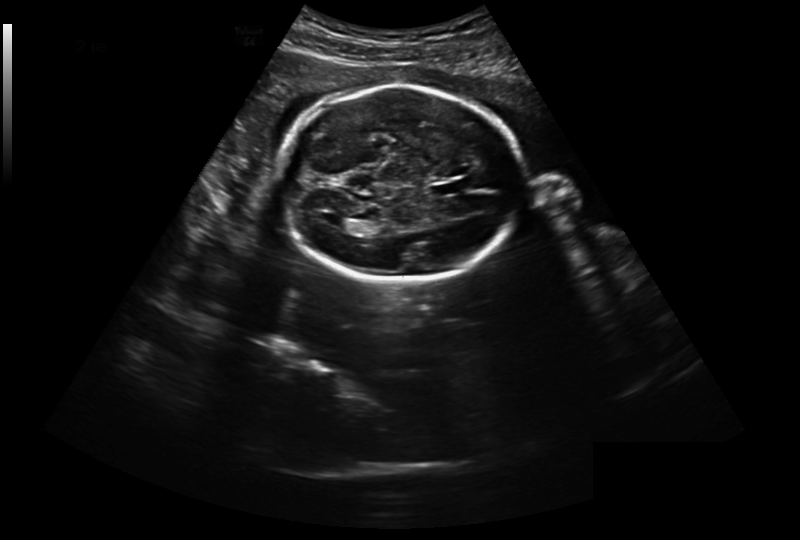
Estimate the fetal head circumference from this 2D ultrasound. Image width: 241.1 mm.

Head circumference: 213.8 mm.